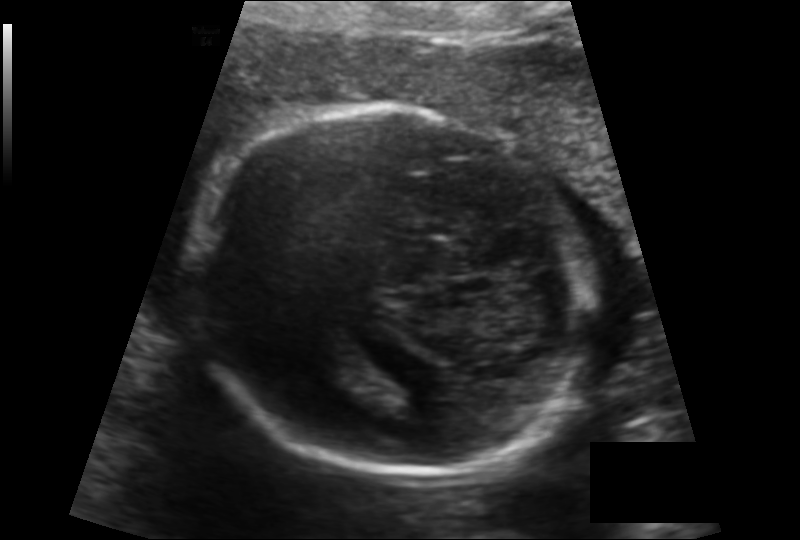
In this fetal head ultrasound, give bounding boxes for the head outline, cavum septum pellucidum (CSP), and lateral ventricle (LV), where visible. Image width: 113.4 mm.

Head: [189,106,593,473]